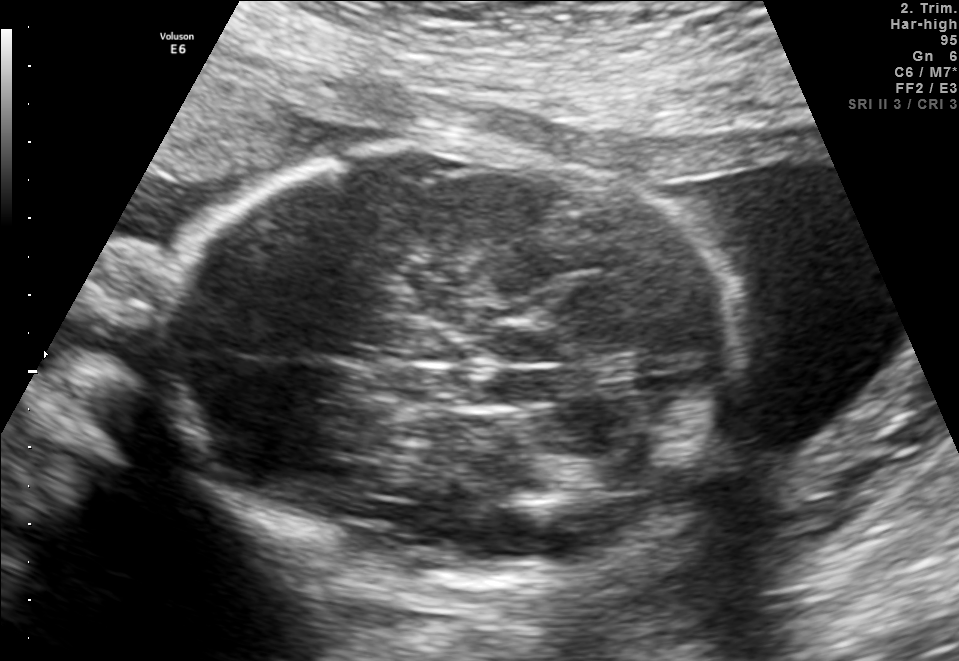
In this fetal brain, trans-thalamic plane, give the bounding box of the fetal head.

[158,135,741,600]